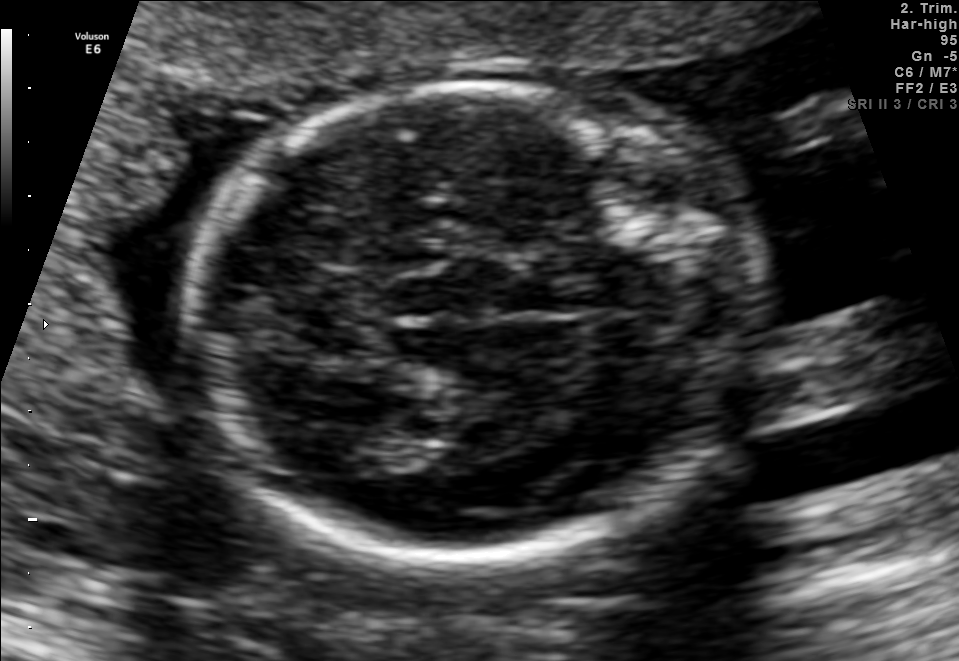
In this fetal brain, trans-thalamic plane, give the bounding box of the lateral ventricle.

[338,425,429,474]